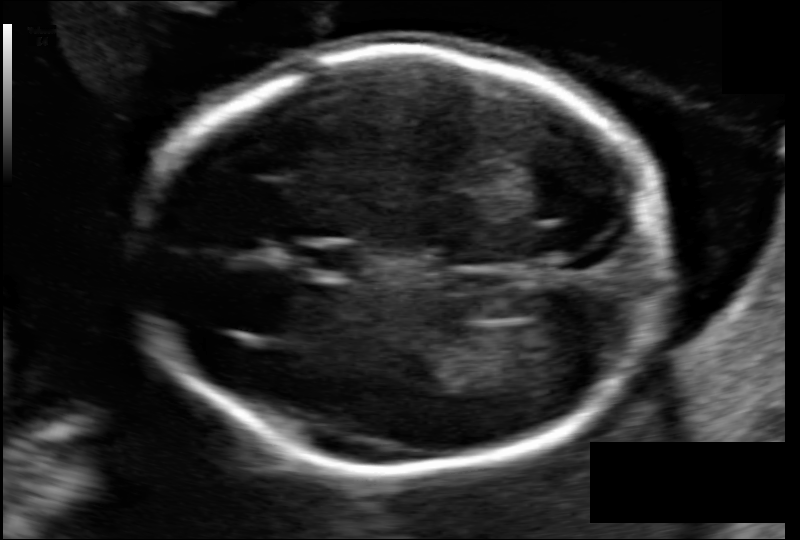
From this fetal ultrasound, estimate the head circumference (image width 82.2 mm).

Head circumference: 156.3 mm.